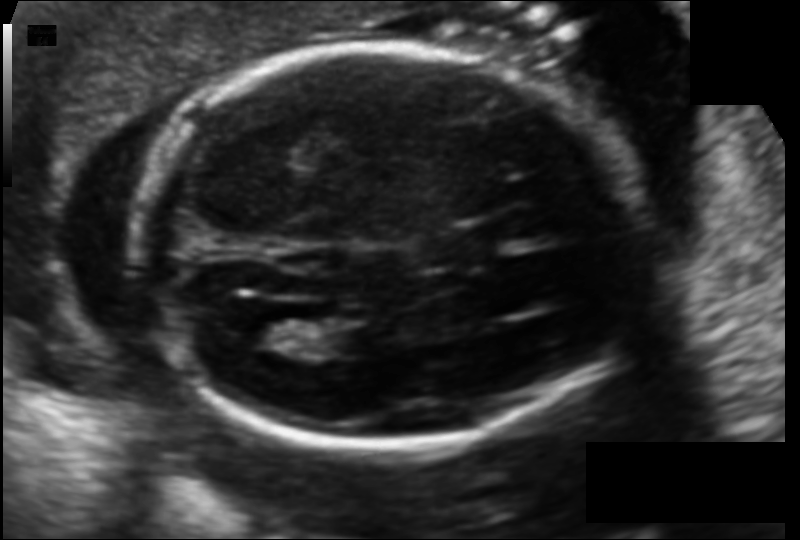
Fetal head ultrasound. Image width: 96.5 mm. Where is the fetal head?

Head bounding box: [137,45,633,451]